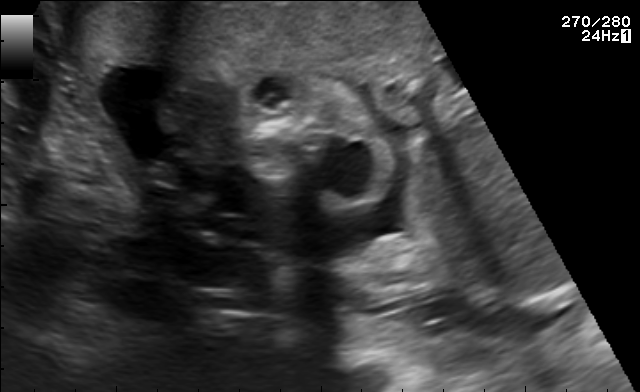
Identify the standard plane in this ultrasound image: fetal abdomen, fetal brain, fetal femur, fetal thorax, maternal cervix, or other. If it's fetal brain and one of the three standard brain planes (trans-thalamic, trans-cerebellum, trans-ventricular), name which.

Other